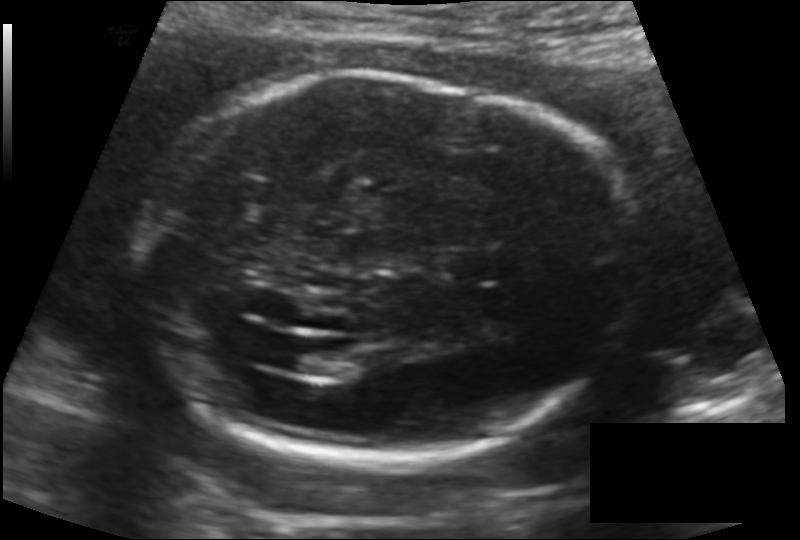
Fetal head ultrasound. Image width: 117.5 mm. Locate the lateral ventricle.

Lateral ventricle: [288,340,351,378]